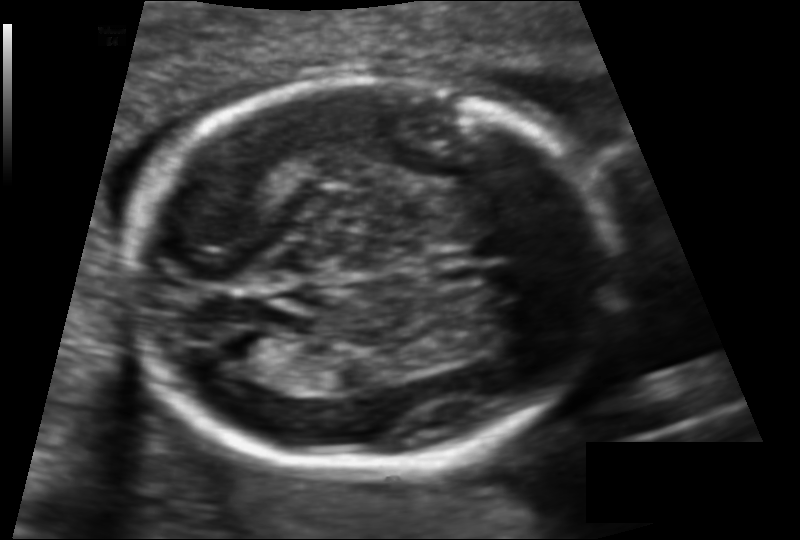
Fetal head ultrasound. Image width: 94.9 mm. Where is the fetal head?

Head bounding box: [123,75,615,465]